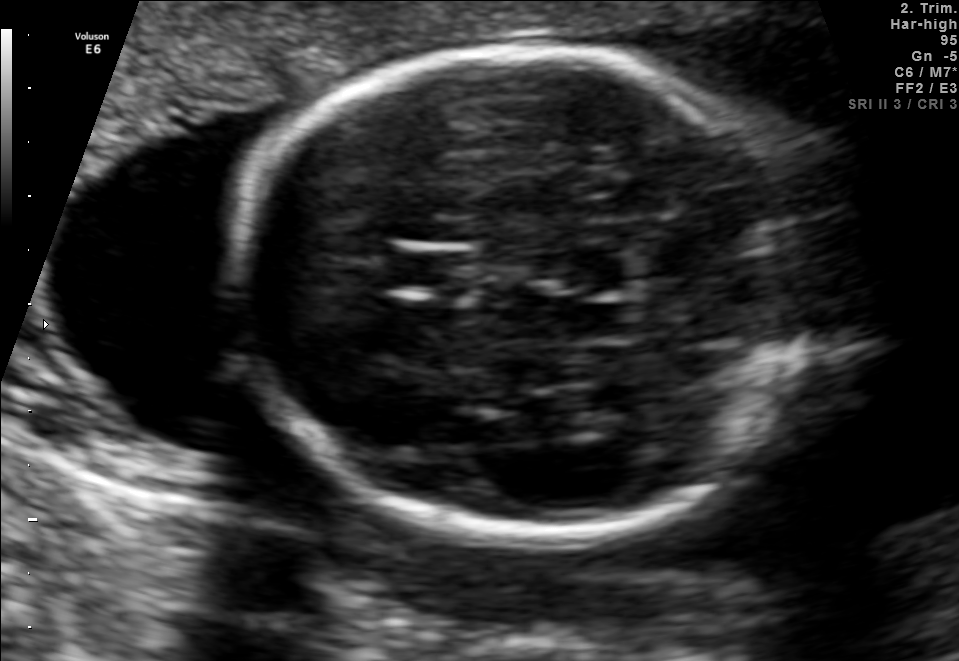
Fetal brain, trans-thalamic plane. Where is the cavum septum pellucidum?

CSP bounding box: [384,244,477,301]